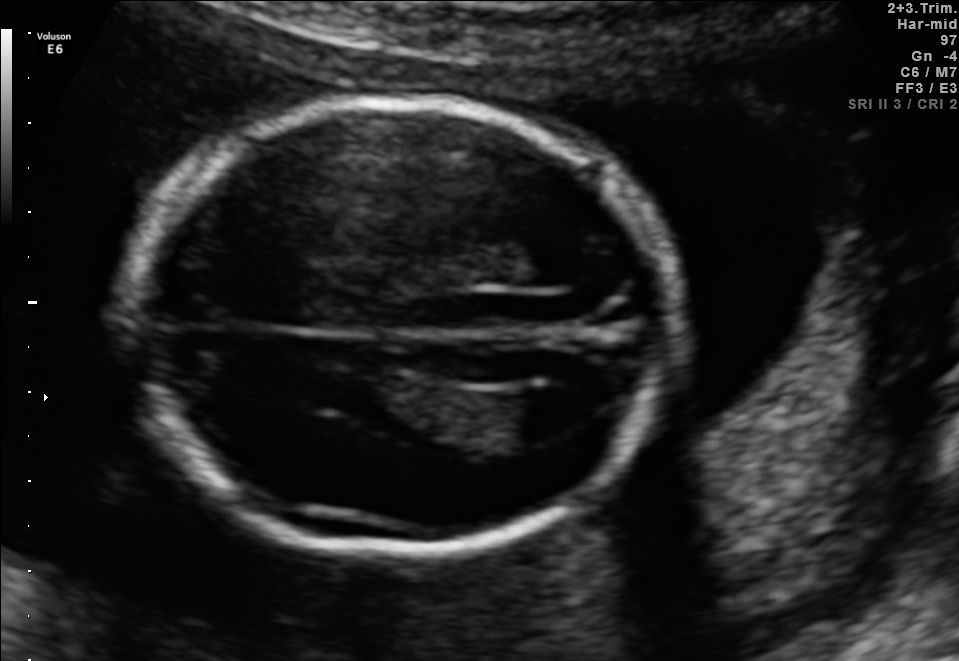
Fetal brain, trans-ventricular plane. Locate the fetal head and, if visible, the cavum septum pellucidum (CSP) and lateral ventricle (LV). Give bounding boxes as [x1,y1,x2,y2].

Head: [106,90,699,569]
Lateral ventricle: [502,374,598,448]